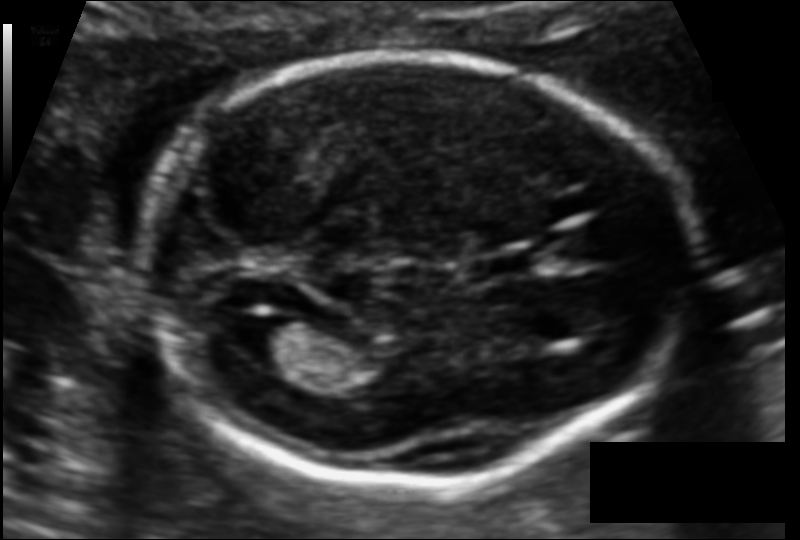
Fetal head ultrasound. Image width: 85.1 mm. Give [x1,y1,x2,y2] bounding boxes for each visible structure among: fetal head, CSP, LV.

Head: [139,56,696,482]
CSP: [477,246,538,285]
Lateral ventricle: [229,310,306,370]